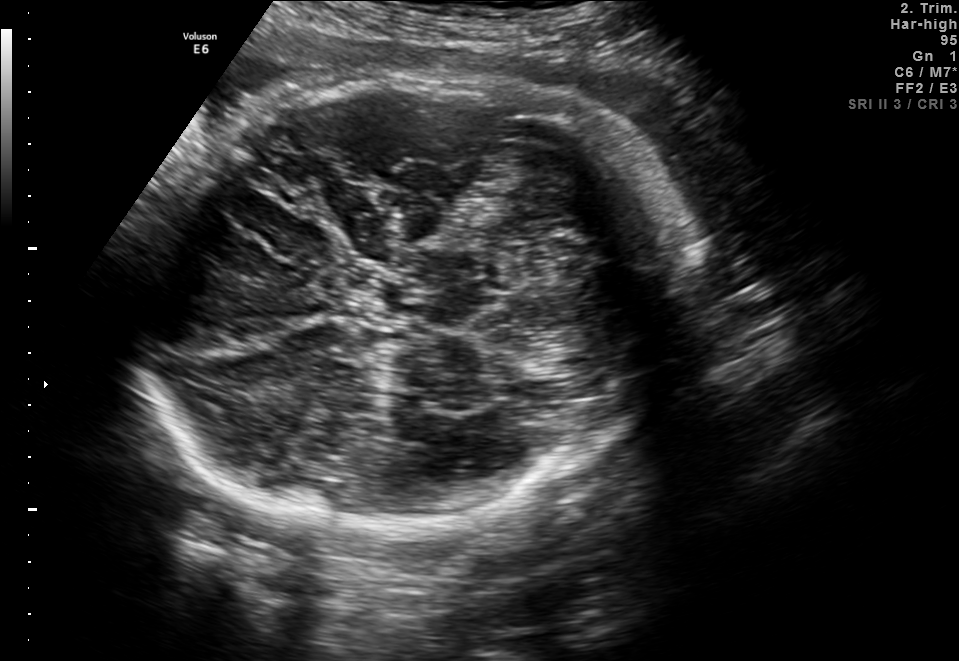
In this fetal brain, trans-thalamic plane, give the bounding box of the fetal head.

[127,73,690,534]